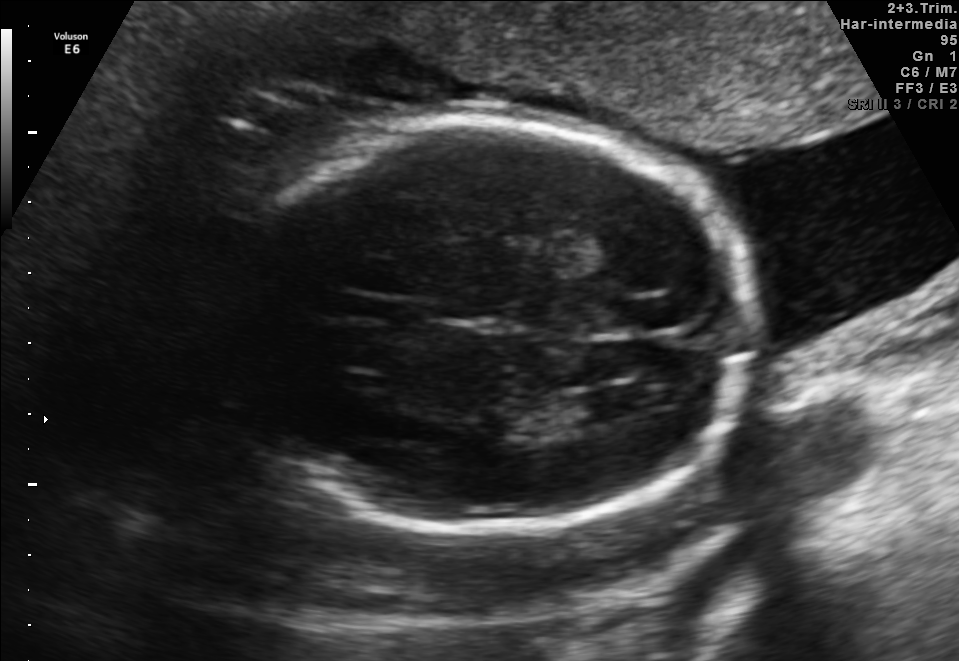
Fetal brain, trans-ventricular plane. Where is the lateral ventricle?

Lateral ventricle bounding box: [565,389,627,427]